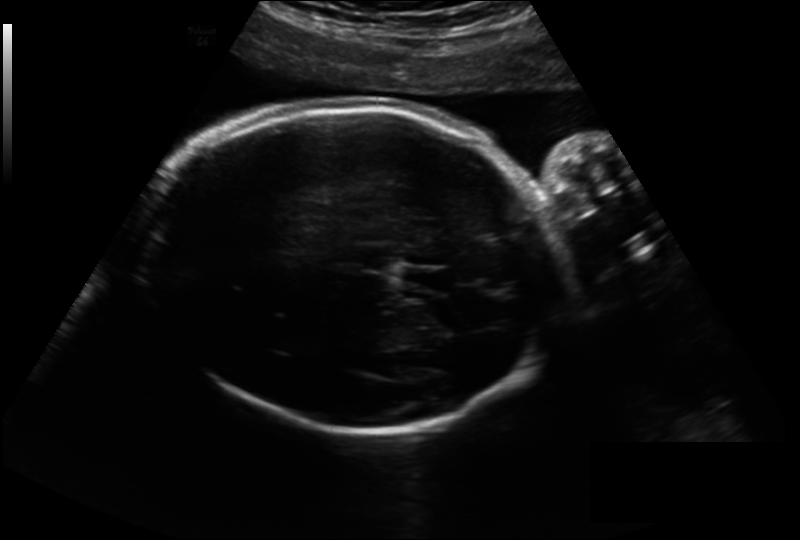
Fetal head ultrasound. Image width: 194.6 mm. Give [x1,y1,x2,y2] bounding boxes for each visible structure among: fetal head, CSP, LV.

Head: [139,102,566,430]
CSP: [400,266,450,291]